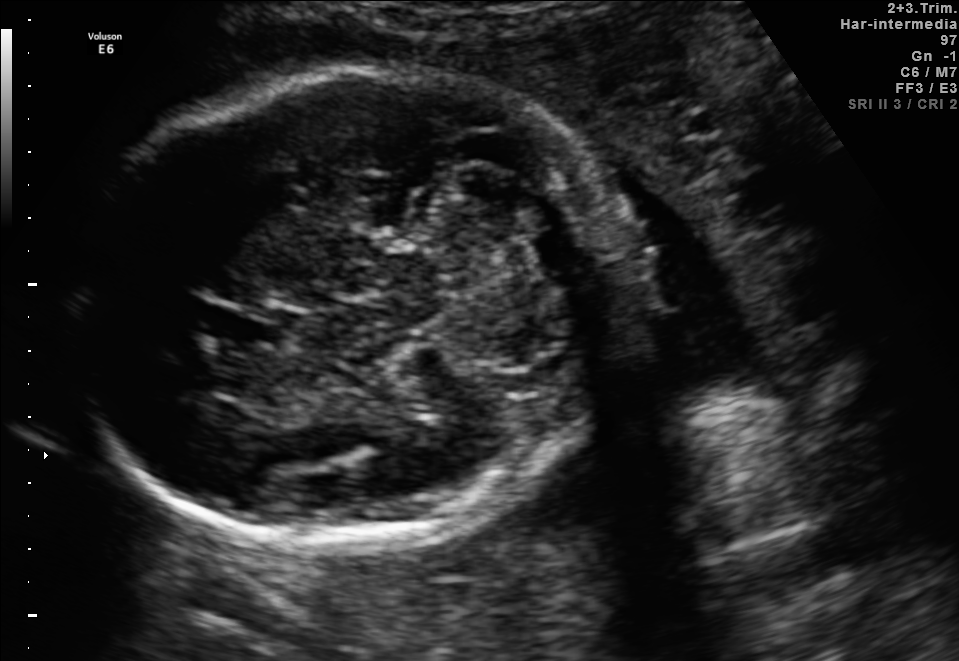
In this fetal brain, trans-cerebellum plane, give the bounding box of the cavum septum pellucidum.

[198,297,286,357]